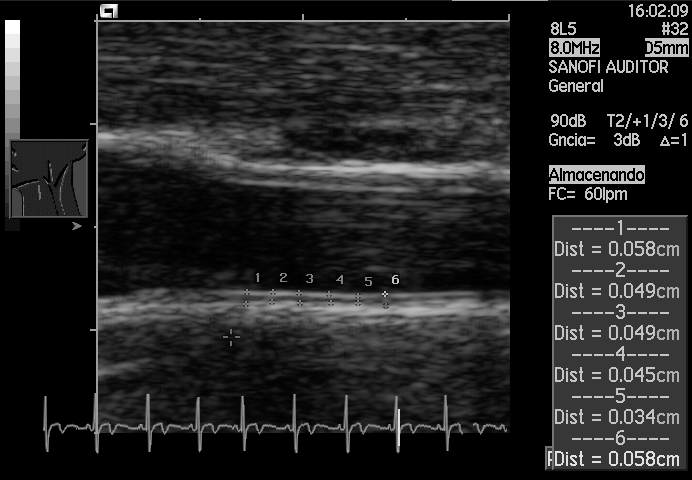
Identify the standard plane in this ultrasound image: fetal abdomen, fetal brain, fetal femur, fetal thorax, maternal cervix, or other. If it's fetal brain and one of the three standard brain planes (trans-thalamic, trans-cerebellum, trans-ventricular), name which.

Other